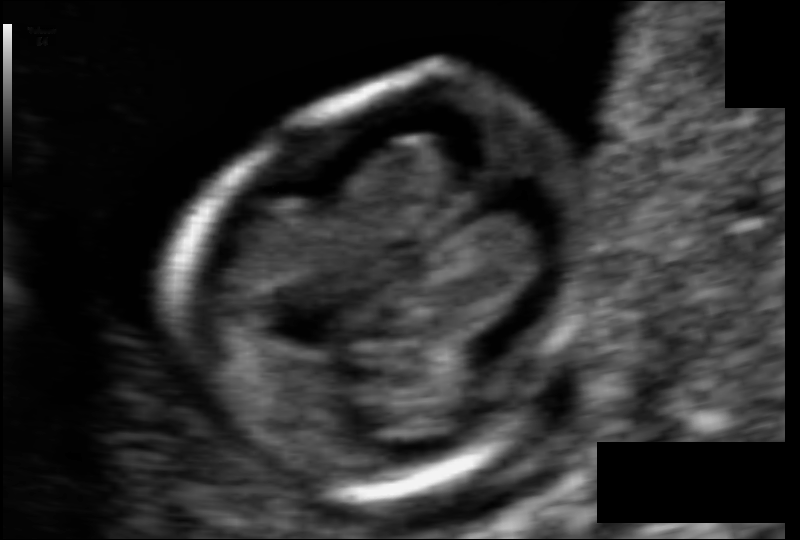
Fetal head ultrasound. Image width: 44.1 mm. Give [x1,y1,x2,y2] bounding boxes for each visible structure among: fetal head, CSP, LV.

Head: [180,79,601,490]